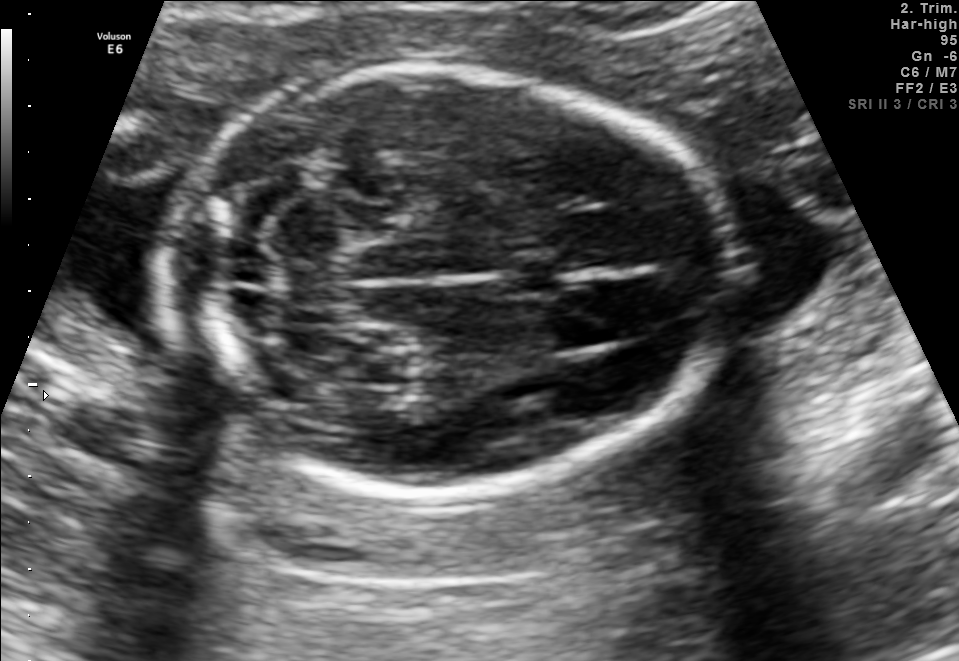
Classify this ultrasound image as one of these — fetal abdomen, fetal brain, fetal femur, fetal thorax, maternal cervix, or other. If it's fetal brain and one of the three standard brain planes (trans-thalamic, trans-cerebellum, trans-ventricular), name which.

Fetal brain (trans-cerebellum plane)